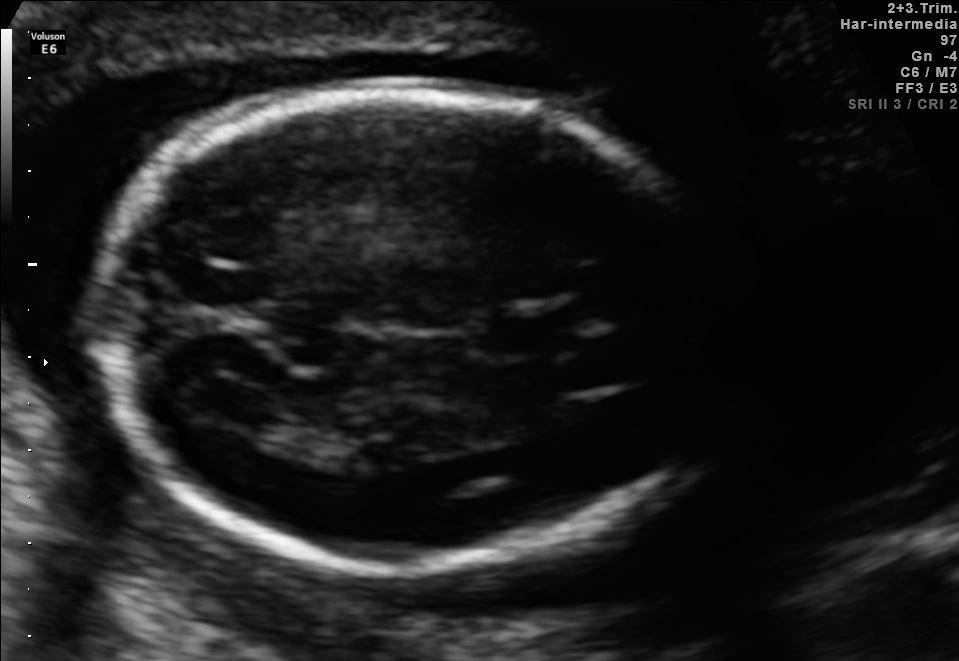
Fetal brain, trans-ventricular plane. Where is the lateral ventricle?

Lateral ventricle bounding box: [193,372,274,436]